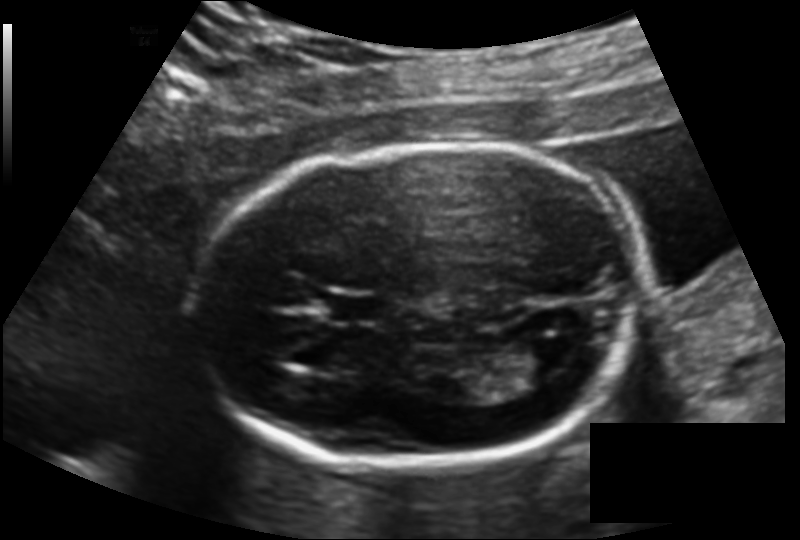
Fetal head ultrasound. Image width: 109.3 mm. Where is the cavum septum pellucidum?

CSP bounding box: [327,296,381,323]